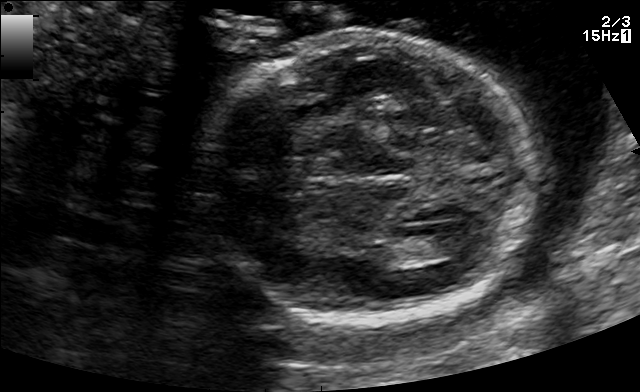
Fetal brain, trans-ventricular plane. Locate the fetal head and, if visible, the cavum septum pellucidum (CSP) and lateral ventricle (LV). Give bounding boxes as [x1,y1,x2,y2].

Head: [190,26,544,330]
CSP: [302,171,341,191]
Lateral ventricle: [426,231,478,260]